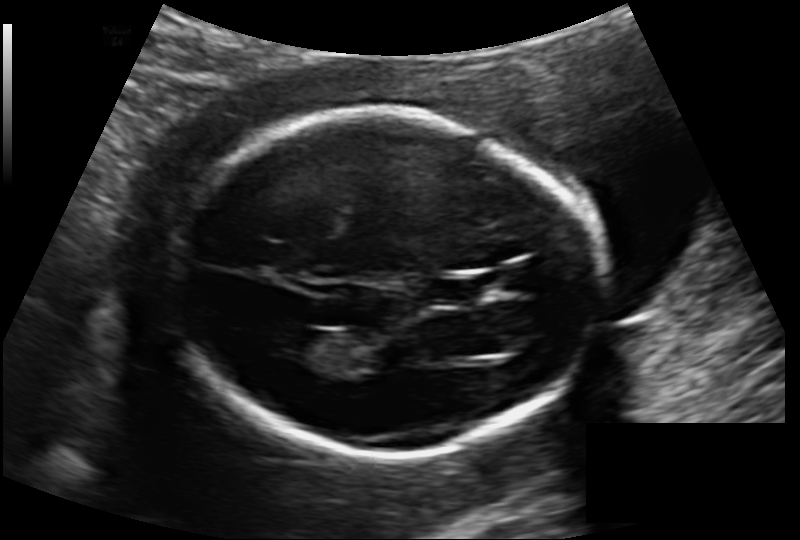
In this fetal head ultrasound, give the bounding box of the fetal head. Image width: 106.3 mm.

[174,110,601,457]